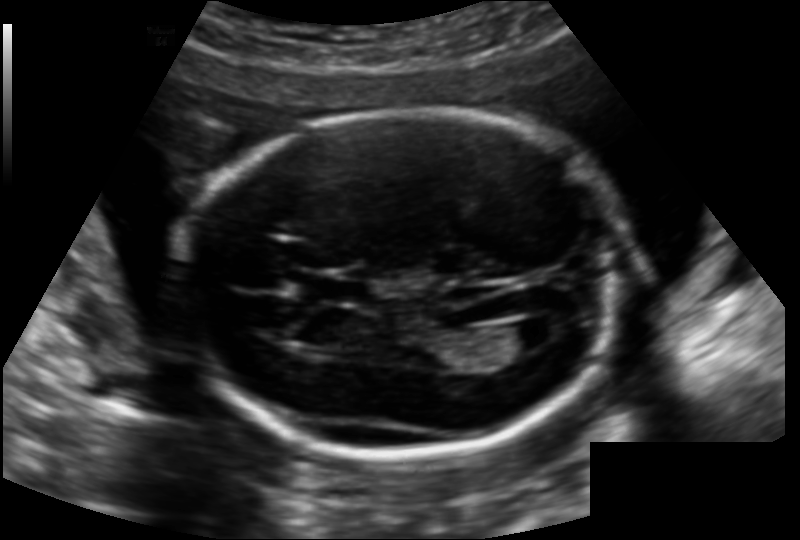
What is the fetal head circumference? Image width is 113.4 mm.

182.5 mm